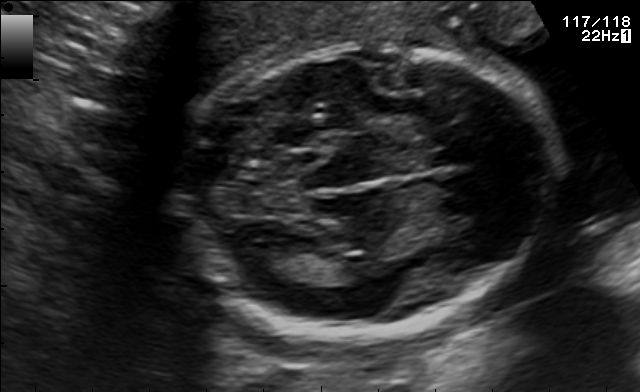
In this fetal brain, trans-thalamic plane, give the bounding box of the lateral ventricle.

[237,234,313,282]